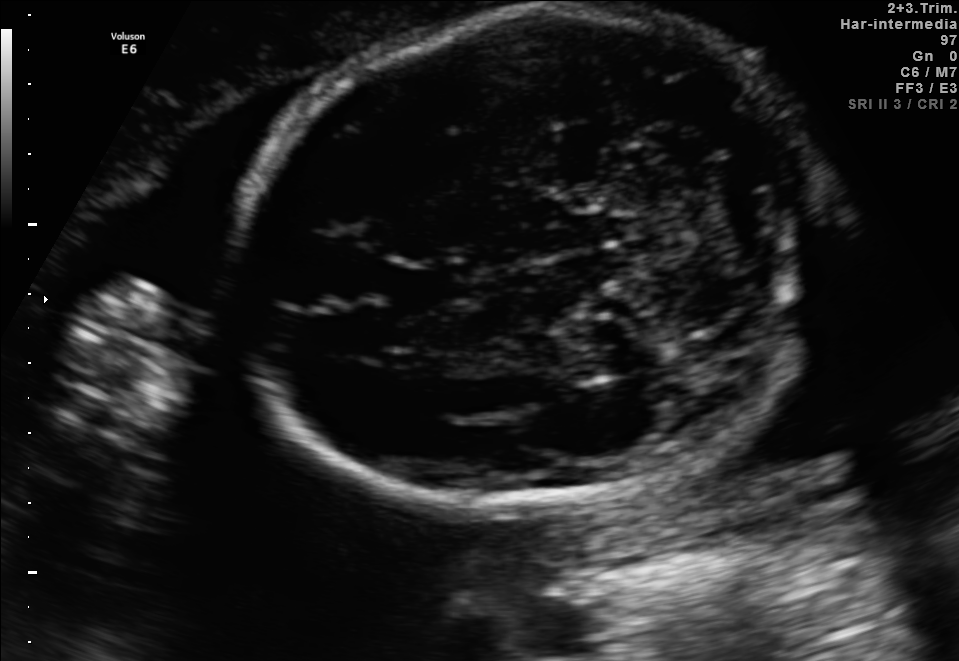
Fetal brain, trans-cerebellum plane. Where is the cavum septum pellucidum?

CSP bounding box: [394,260,472,313]